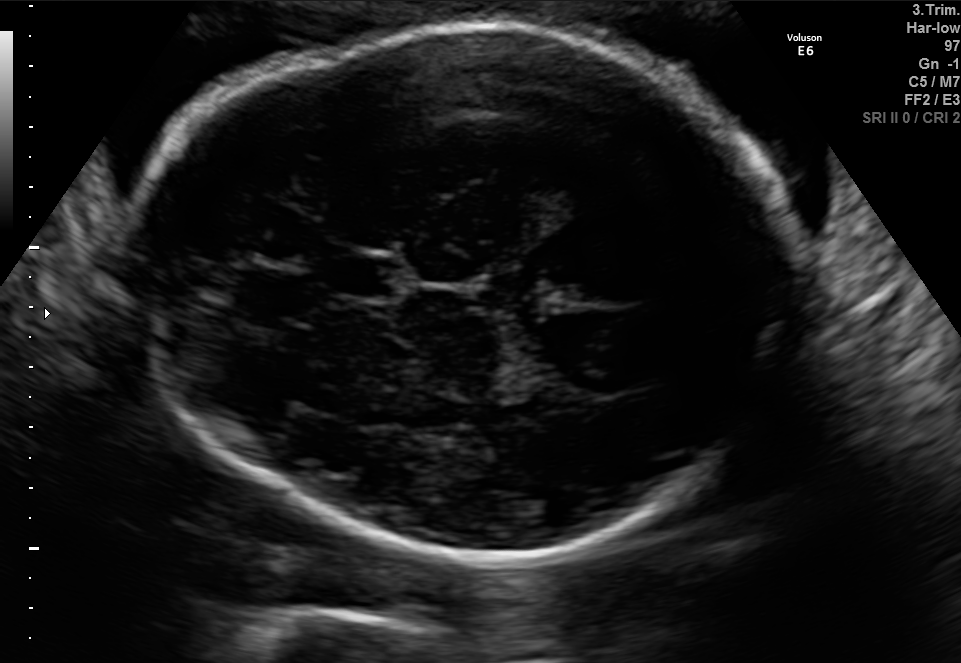
This is a 2D ultrasound frame. Does it show fetal abdomen, fetal brain, fetal femur, fetal thorax, maternal cervix, or other? If it's fetal brain and one of the three standard brain planes (trans-thalamic, trans-cerebellum, trans-ventricular), name which.

Fetal brain (trans-thalamic plane)